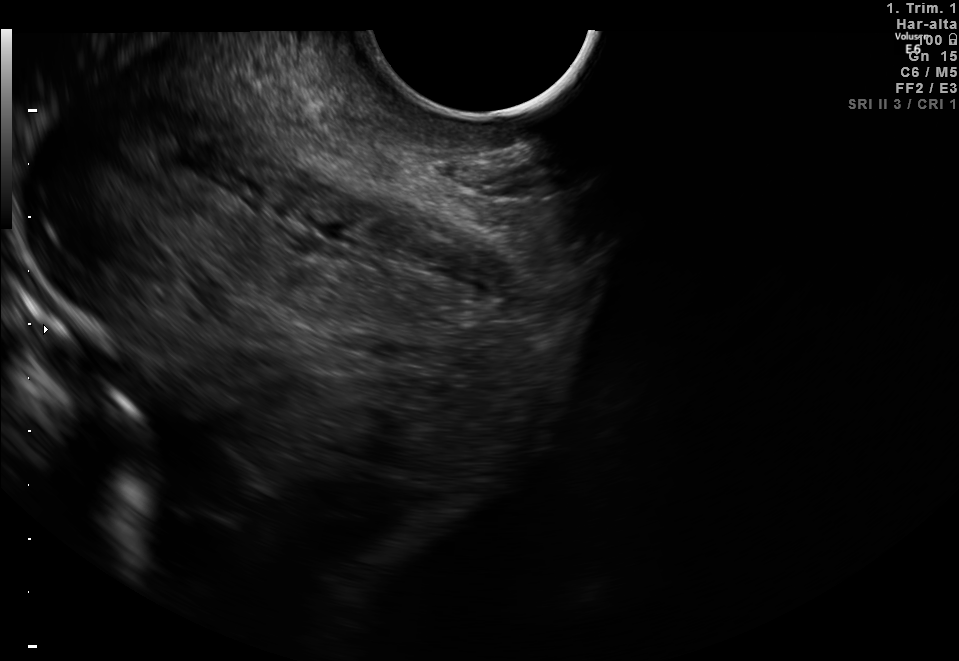
Classify this ultrasound image as one of these — fetal abdomen, fetal brain, fetal femur, fetal thorax, maternal cervix, or other. If it's fetal brain and one of the three standard brain planes (trans-thalamic, trans-cerebellum, trans-ventricular), name which.

Maternal cervix